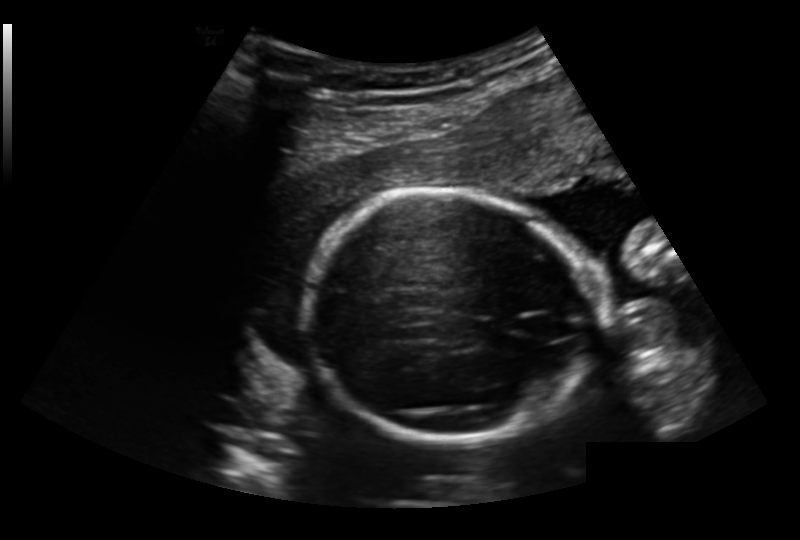
Fetal head ultrasound. Image width: 152.5 mm. Give [x1,y1,x2,y2] bounding boxes for each visible structure among: fetal head, CSP, LV.

Head: [304,190,592,444]